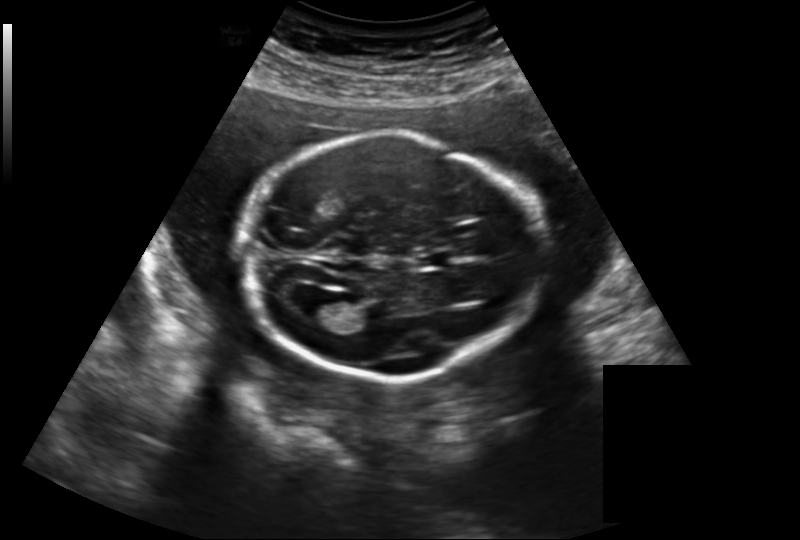
Fetal head ultrasound. Image width: 175.2 mm. Locate the lateral ventricle.

Lateral ventricle: [300,286,352,330]